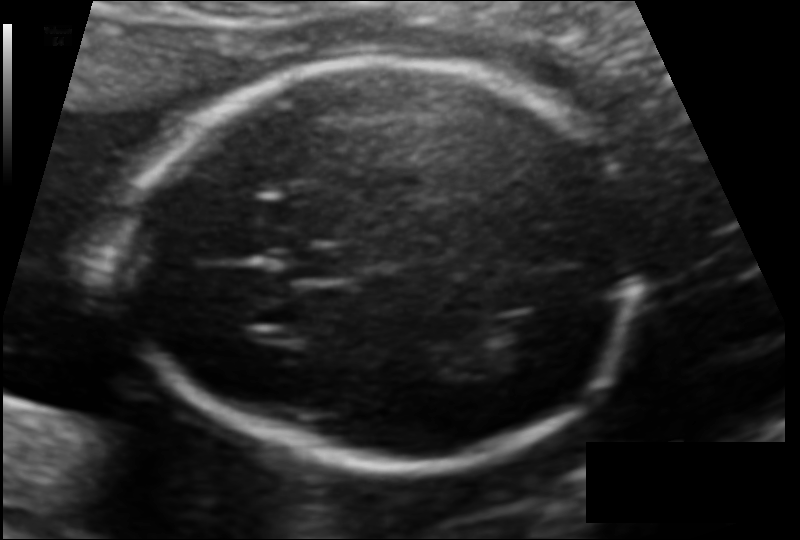
Fetal head ultrasound. Image width: 92.5 mm. Give [x1,y1,x2,y2] bounding boxes for each visible structure among: fetal head, CSP, LV.

Head: [126,58,641,464]
CSP: [279,247,351,282]